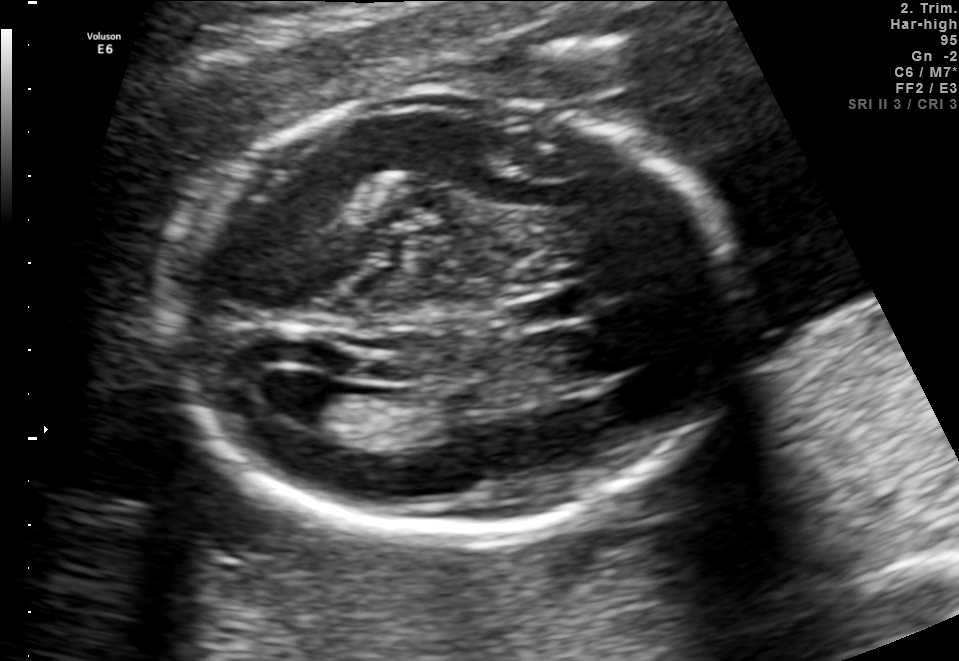
In this fetal brain, trans-ventricular plane, give bounding boxes for the head outline, cavum septum pellucidum (CSP), and lateral ventricle (LV), where visible.

Head: [156,85,757,546]
CSP: [500,283,603,340]
Lateral ventricle: [244,359,346,435]